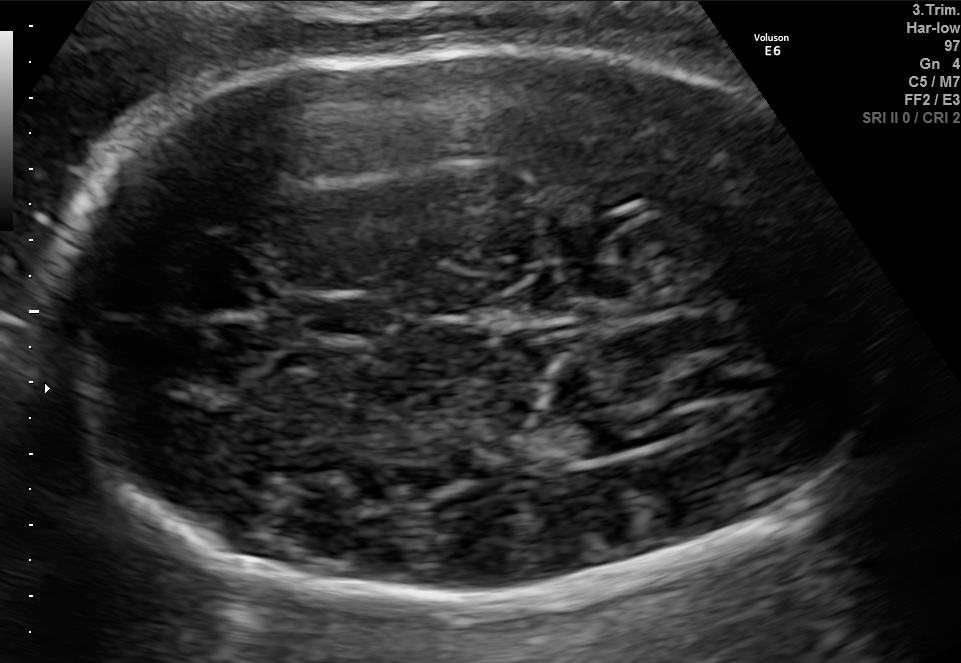
Fetal brain, trans-thalamic plane. Where is the lateral ventricle?

Lateral ventricle bounding box: [532,408,649,470]